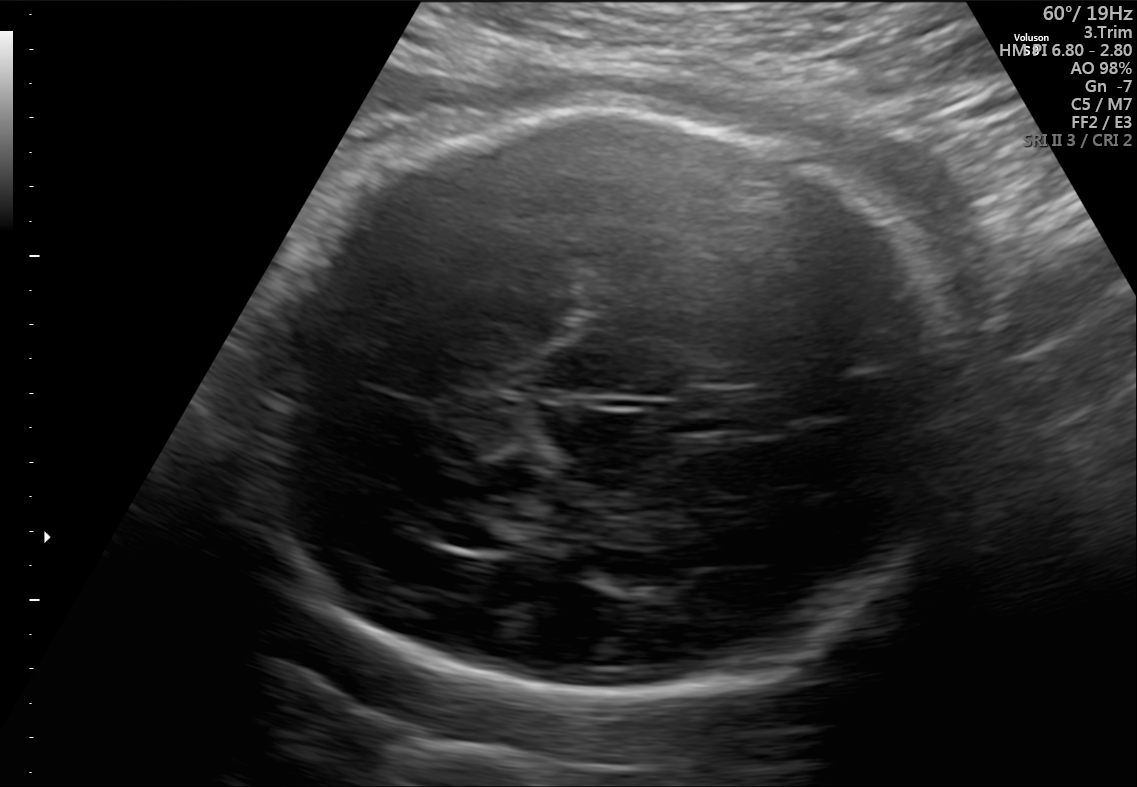
In this fetal brain, trans-thalamic plane, give the bounding box of the fetal head.

[242,110,969,699]